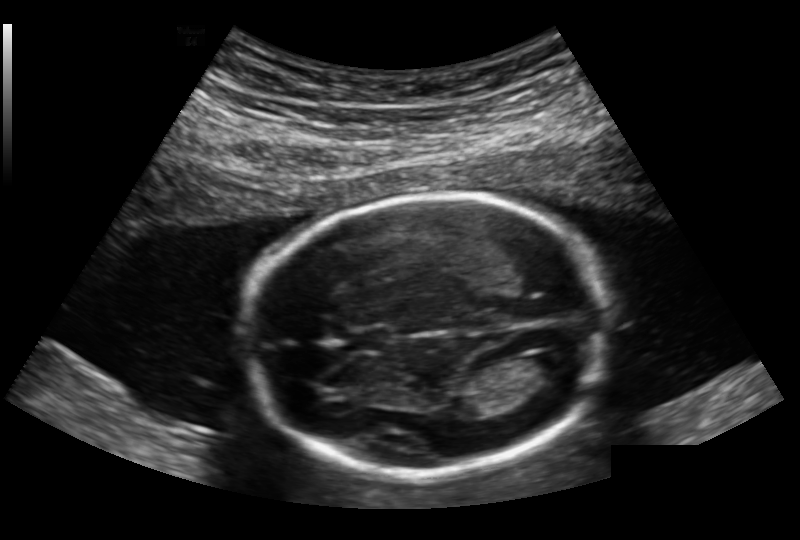
Measure the fetal head circumference shown in this ultrasound image. Image width: 134.4 mm.

Head circumference: 180.6 mm.